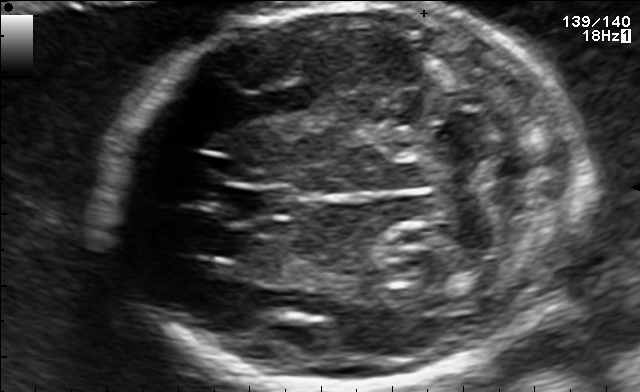
In this fetal brain, trans-cerebellum plane, give the bounding box of the cavum septum pellucidum.

[230,185,294,219]